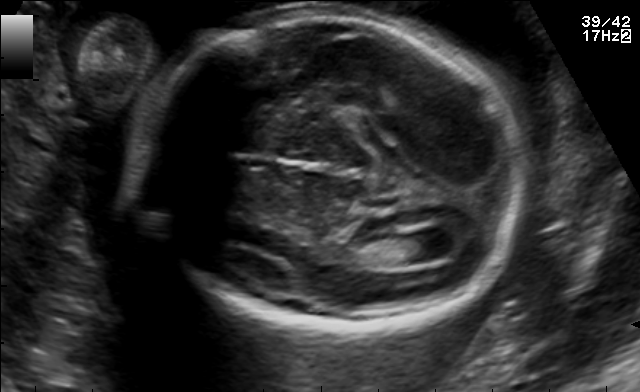
Fetal brain, trans-ventricular plane. Where is the lateral ventricle?

Lateral ventricle bounding box: [402,230,460,265]